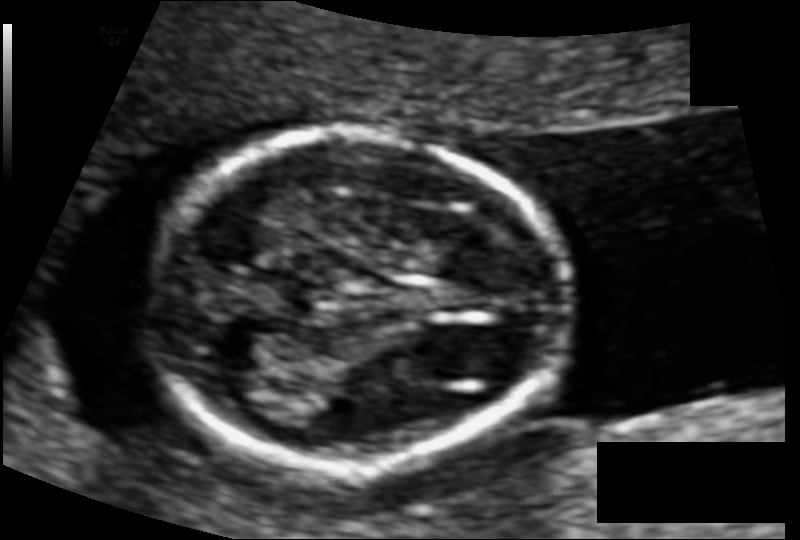
Fetal head ultrasound. Image width: 66.8 mm. Locate the fetal head and, if visible, the cavum septum pellucidum (CSP) and lateral ventricle (LV). Give bounding boxes as [x1,y1,x2,y2].

Head: [153,133,567,464]